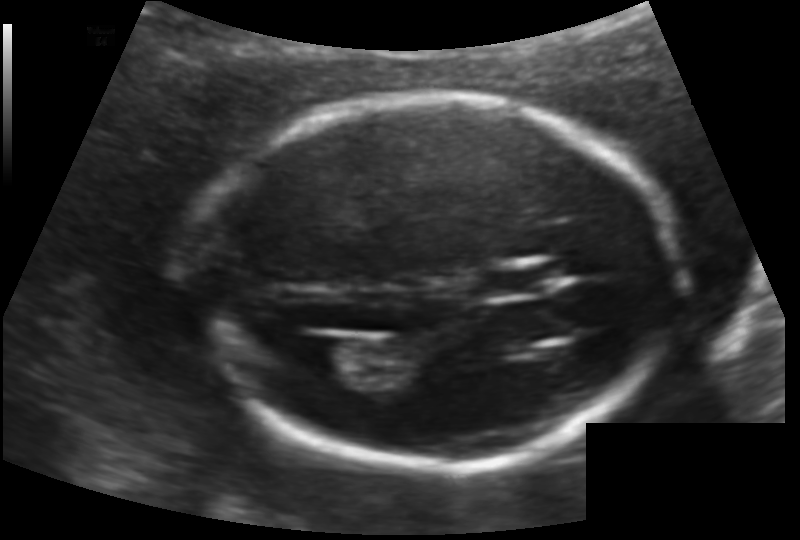
Measure the fetal head circumference shown in this ultrasound image. Image width: 99.5 mm.

Head circumference: 169.8 mm.